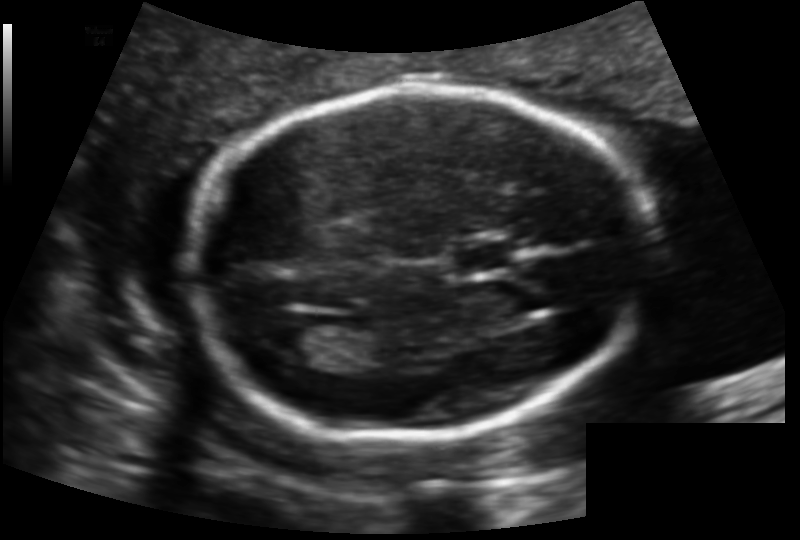
From this fetal ultrasound, estimate the head circumference (image width 103.4 mm).

Head circumference: 169.7 mm.